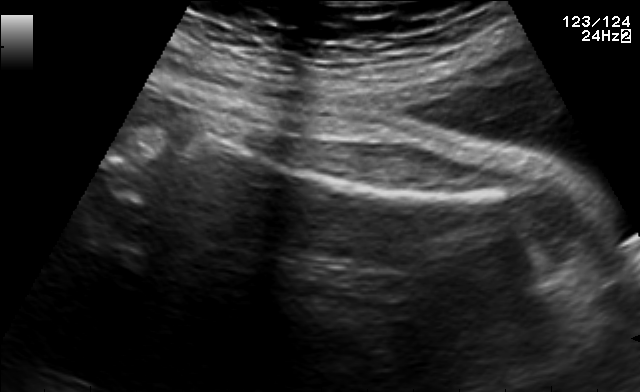
Which standard ultrasound plane is shown: fetal abdomen, fetal brain, fetal femur, fetal thorax, maternal cervix, or other? If it's fetal brain and one of the three standard brain planes (trans-thalamic, trans-cerebellum, trans-ventricular), name which.

Fetal femur